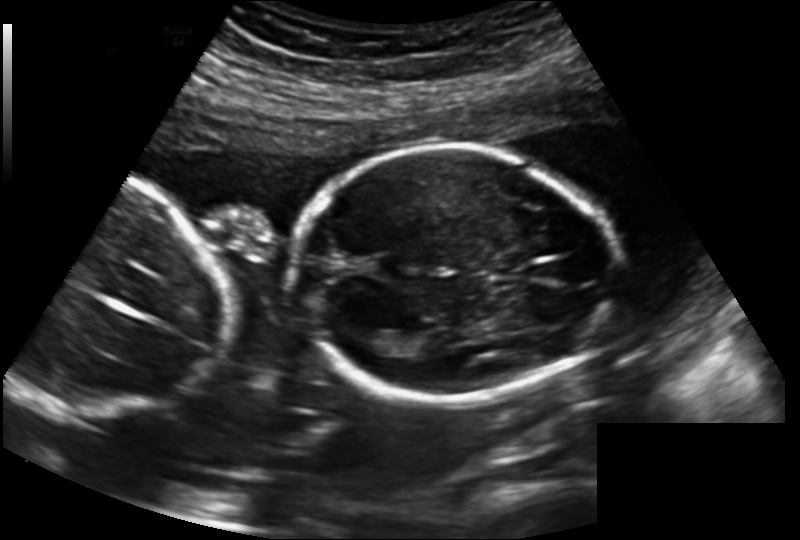
Estimate the fetal head circumference from this 2D ultrasound.

Head circumference: 173.1 mm (image width 146.1 mm).